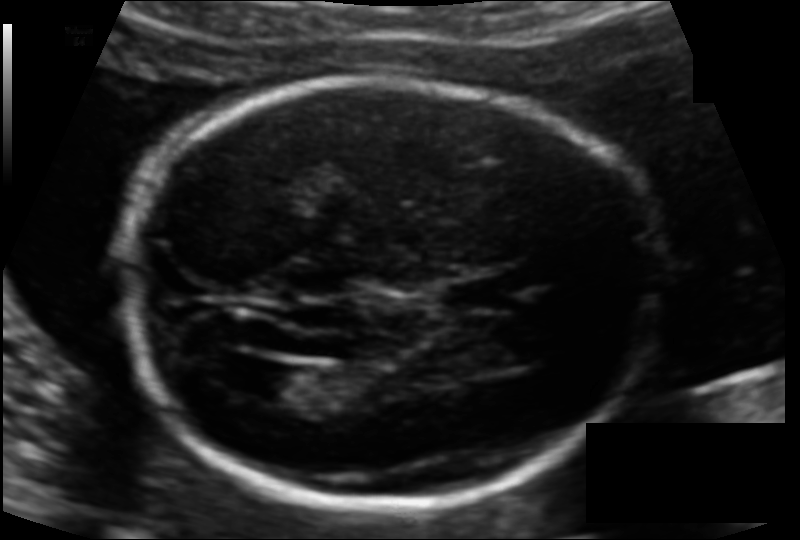
Fetal head ultrasound. Image width: 90.3 mm. Where is the cavum septum pellucidum?

CSP bounding box: [435,278,505,313]